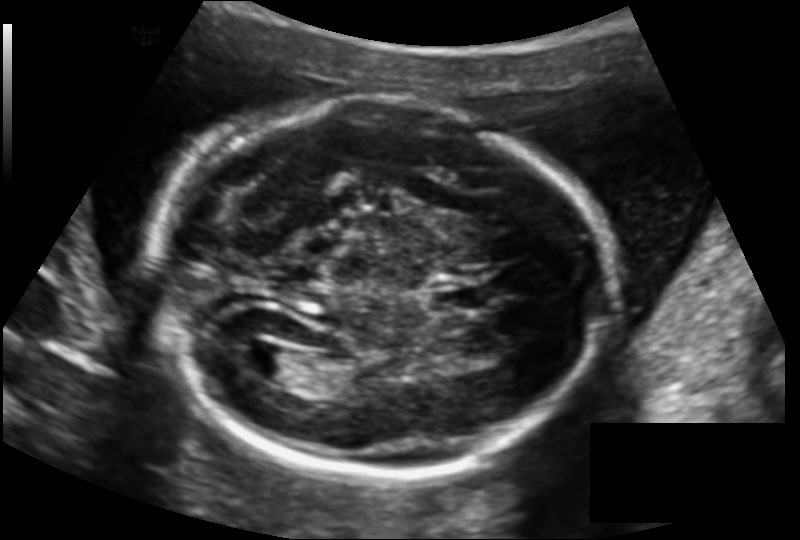
Fetal head ultrasound. Image width: 116.1 mm. Locate the lateral ventricle.

Lateral ventricle: [234,337,295,384]